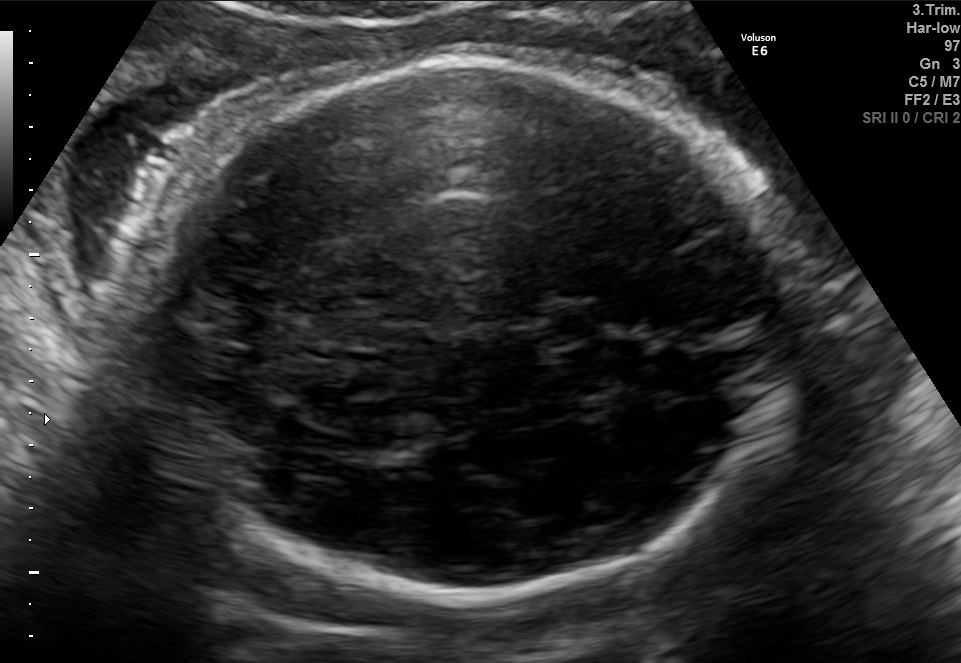
In this fetal brain, trans-thalamic plane, give the bounding box of the cavum septum pellucidum.

[539,296,616,350]